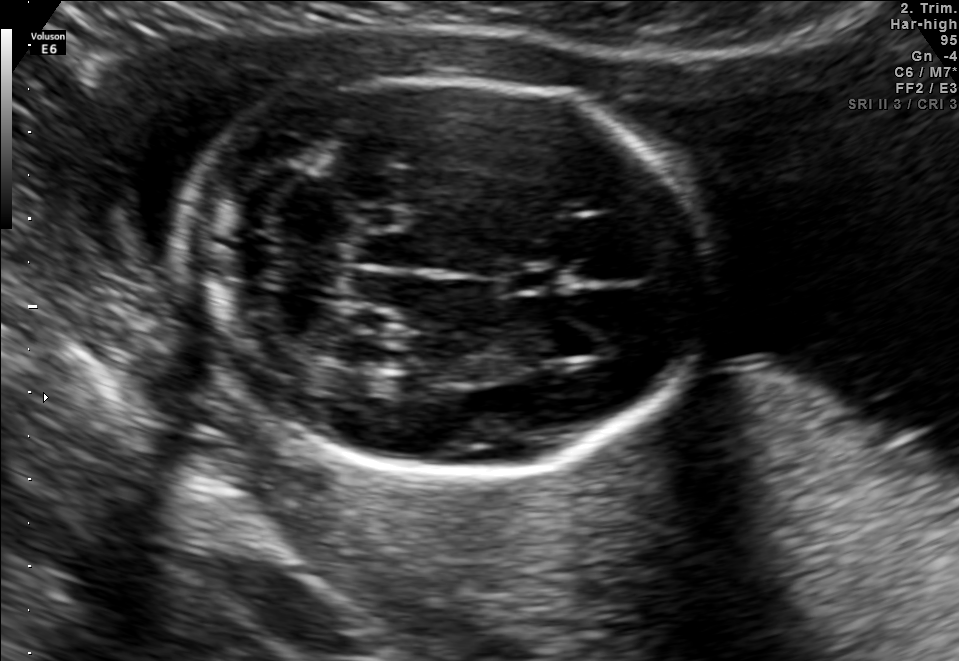
In this fetal brain, trans-cerebellum plane, give bounding boxes for the head outline, cavum septum pellucidum (CSP), and lateral ventricle (LV), where visible.

Head: [183,78,714,479]
CSP: [497,265,557,295]